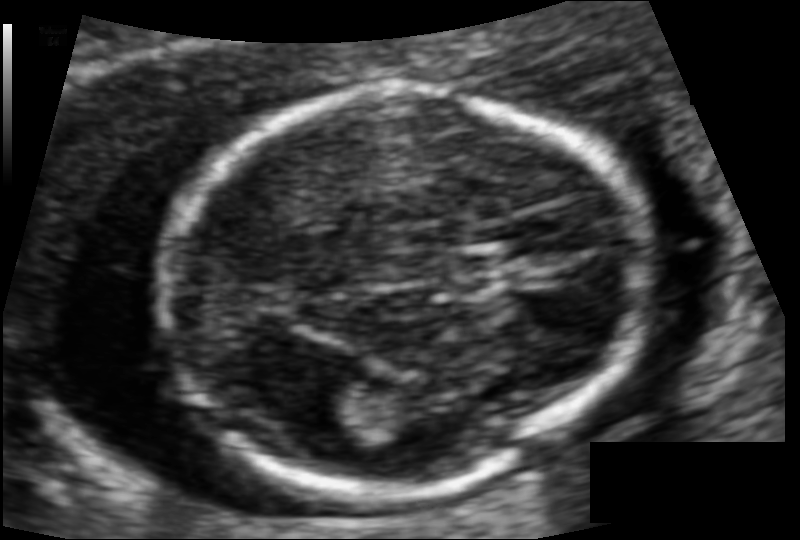
What is the fetal head circumference? Image width is 66.5 mm.

121.5 mm